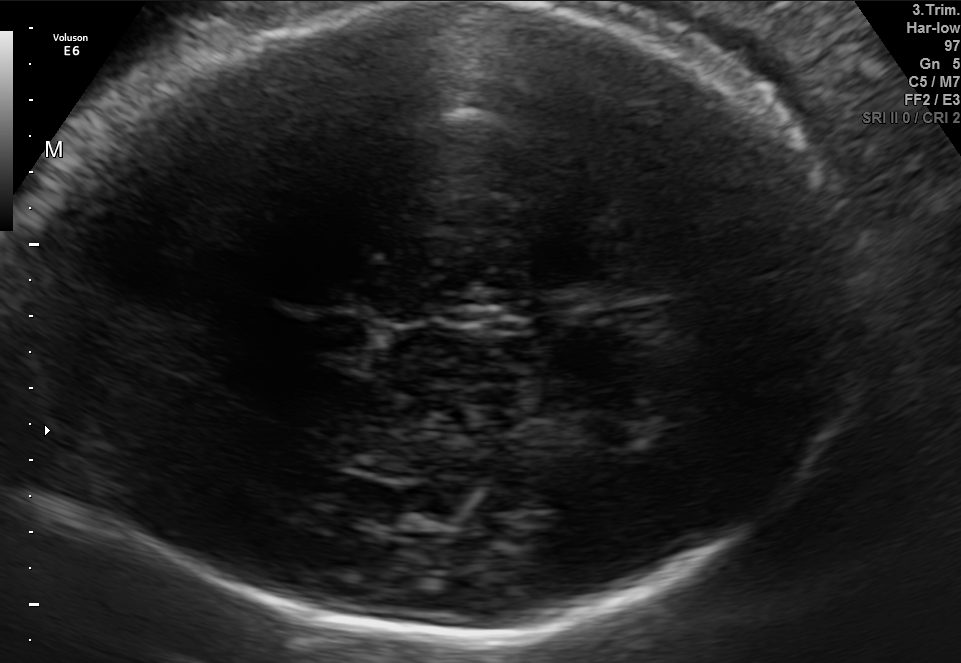
Fetal brain, trans-thalamic plane. Locate the cavum septum pellucidum.

CSP: [300,312,370,352]